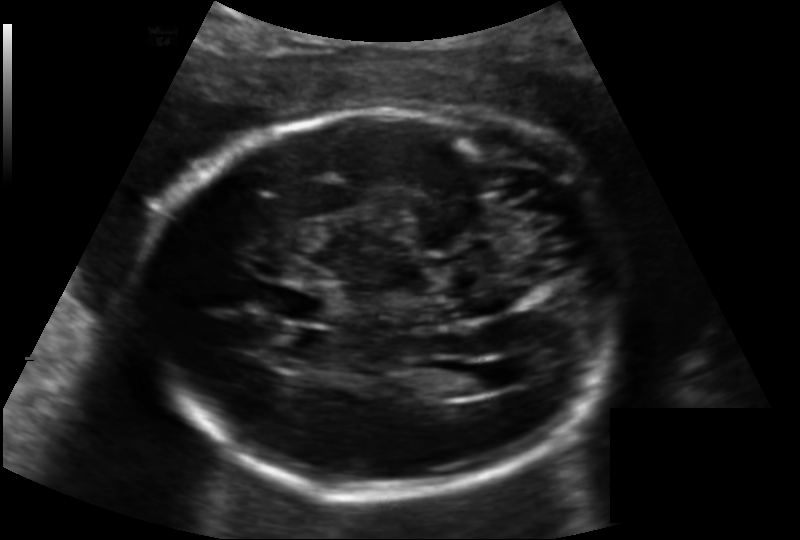
Fetal head ultrasound. Image width: 126.5 mm. Give [x1,y1,x2,y2] bounding boxes for each visible structure among: fetal head, CSP, LV.

Head: [143,109,624,493]
CSP: [270,281,335,327]
Lateral ventricle: [436,361,500,399]